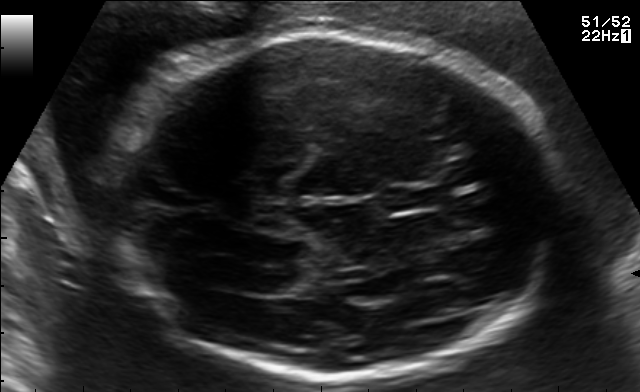
Fetal brain, trans-ventricular plane. Locate the lateral ventricle.

Lateral ventricle: [229,262,293,295]